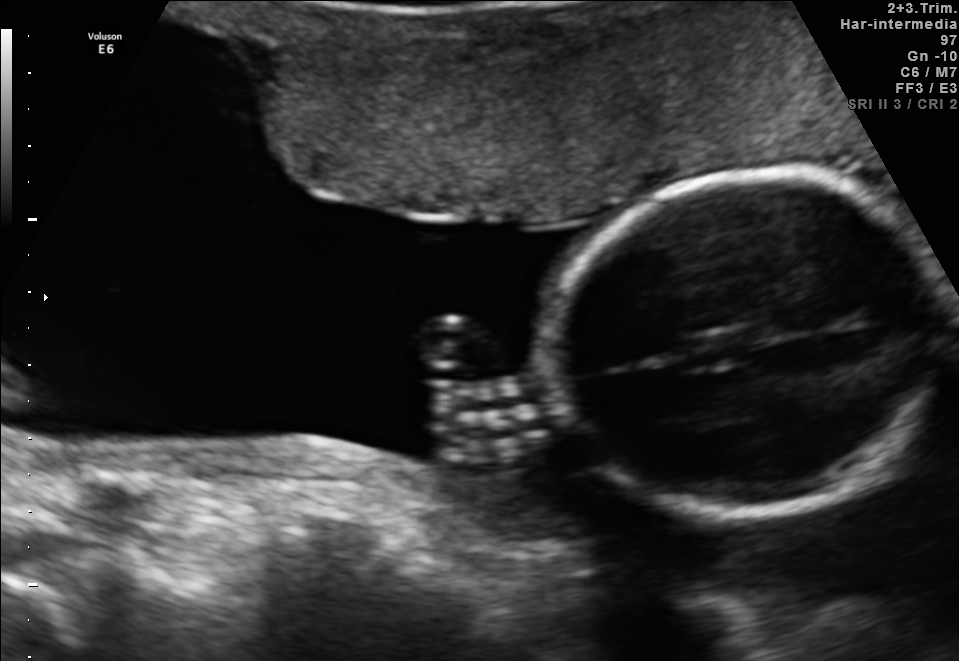
Fetal brain, trans-thalamic plane. Locate the fetal head.

Head: [548,178,951,515]